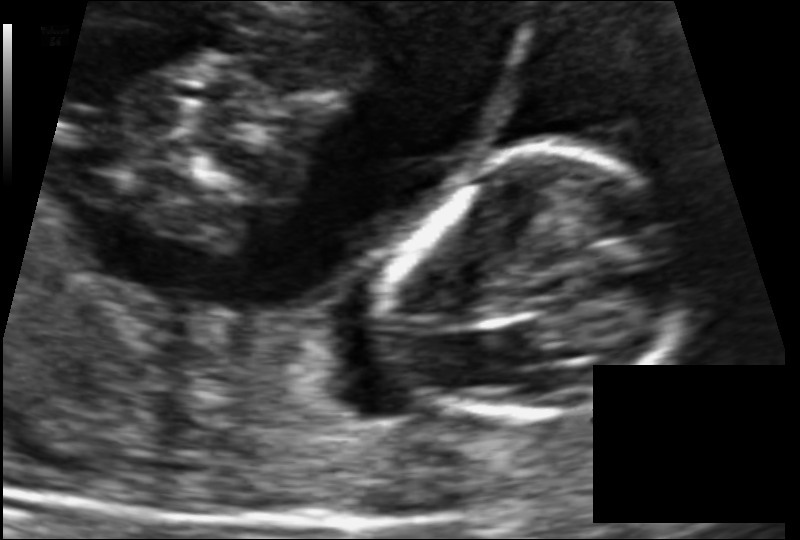
Fetal head ultrasound. Image width: 69.1 mm. Locate the fetal head and, if visible, the cavum septum pellucidum (CSP) and lateral ventricle (LV). Give bounding boxes as [x1,y1,x2,y2].

Head: [383,154,682,437]